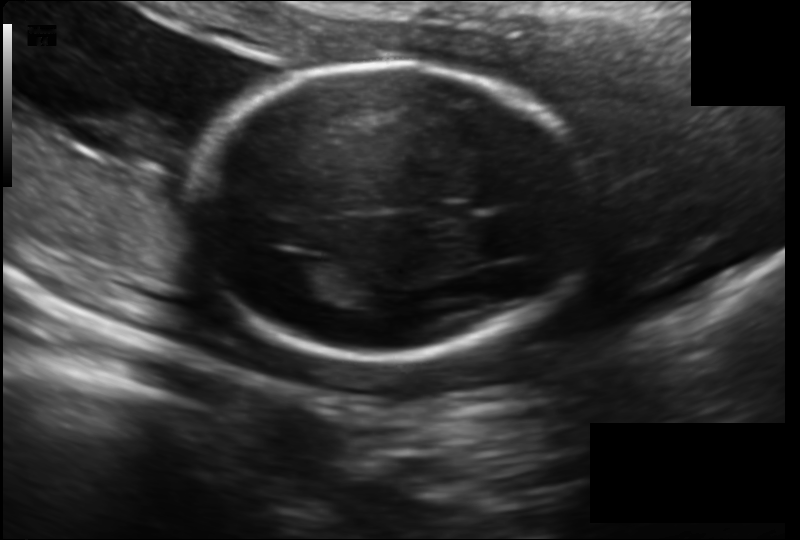
In this fetal head ultrasound, give bounding boxes for the head outline, cavum septum pellucidum (CSP), and lateral ventricle (LV), where visible. Image width: 126.8 mm.

Head: [190,63,586,358]